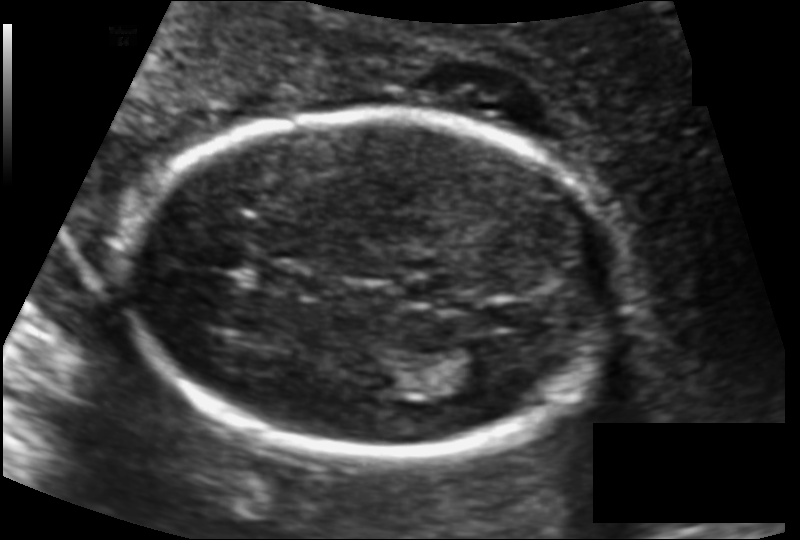
Fetal head ultrasound. Image width: 93.7 mm. Locate the cavum septum pellucidum.

CSP: [251,259,319,303]